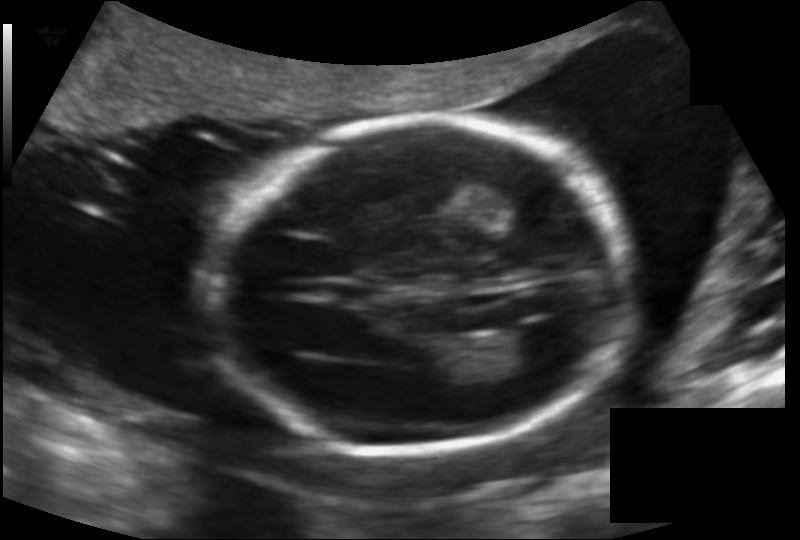
What is the fetal head circumference? Image width is 113.7 mm.

175.0 mm